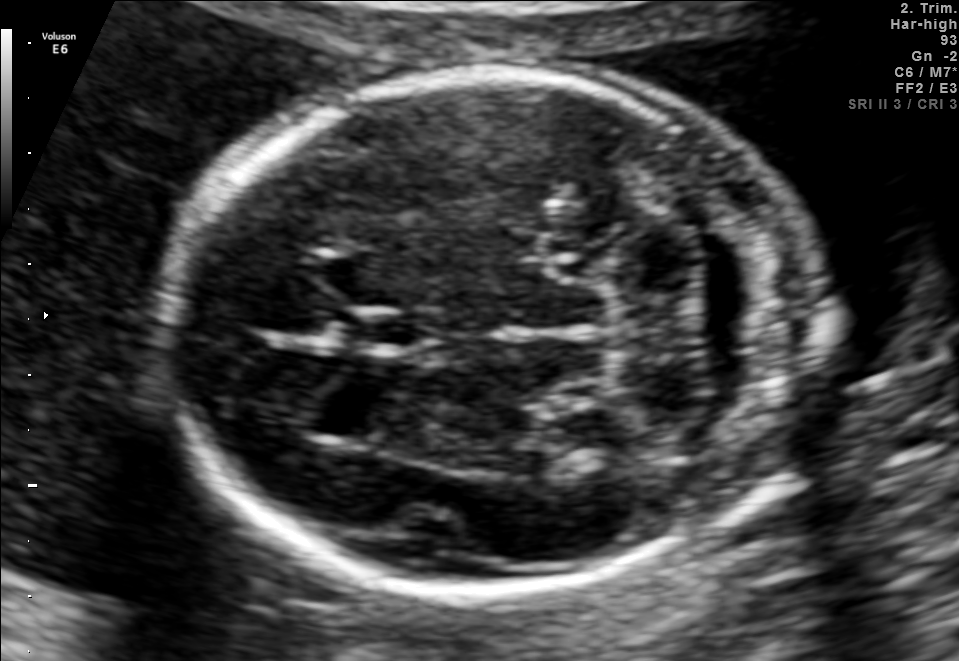
Which standard ultrasound plane is shown: fetal abdomen, fetal brain, fetal femur, fetal thorax, maternal cervix, or other? If it's fetal brain and one of the three standard brain planes (trans-thalamic, trans-cerebellum, trans-ventricular), name which.

Fetal brain (trans-cerebellum plane)